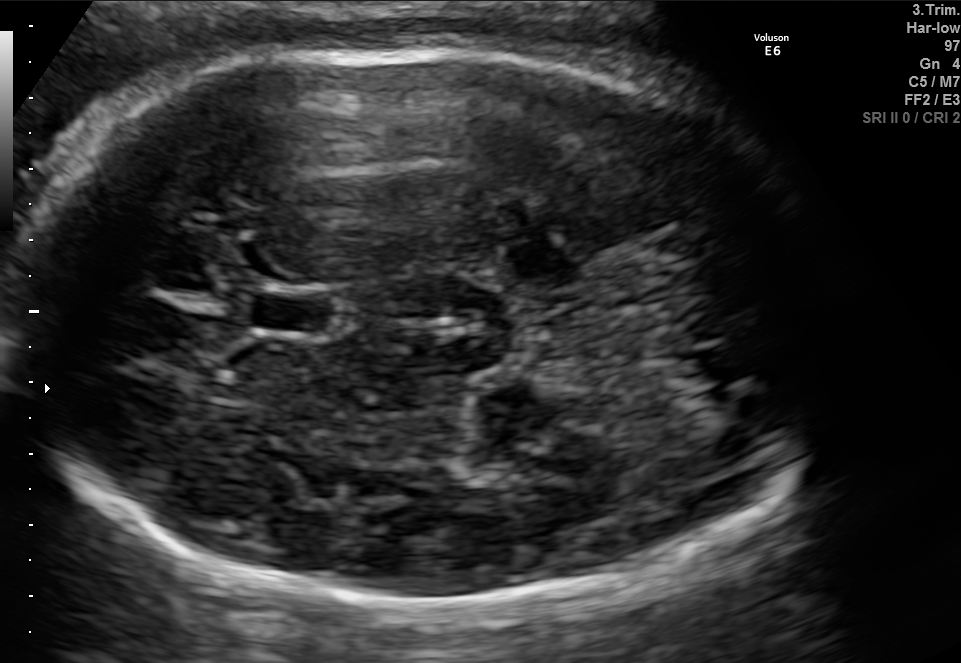
Fetal brain, trans-thalamic plane. Locate the cavum septum pellucidum.

CSP: [251,293,329,334]